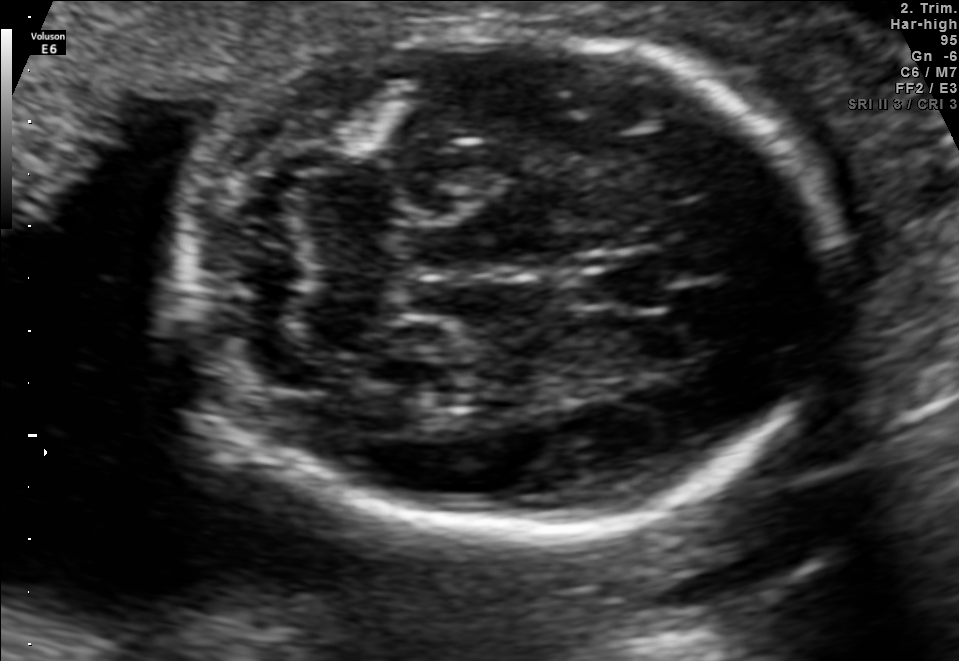
In this fetal brain, trans-cerebellum plane, give bounding boxes for the head outline, cavum septum pellucidum (CSP), and lateral ventricle (LV), where visible.

Head: [182,25,835,536]
CSP: [584,261,677,316]